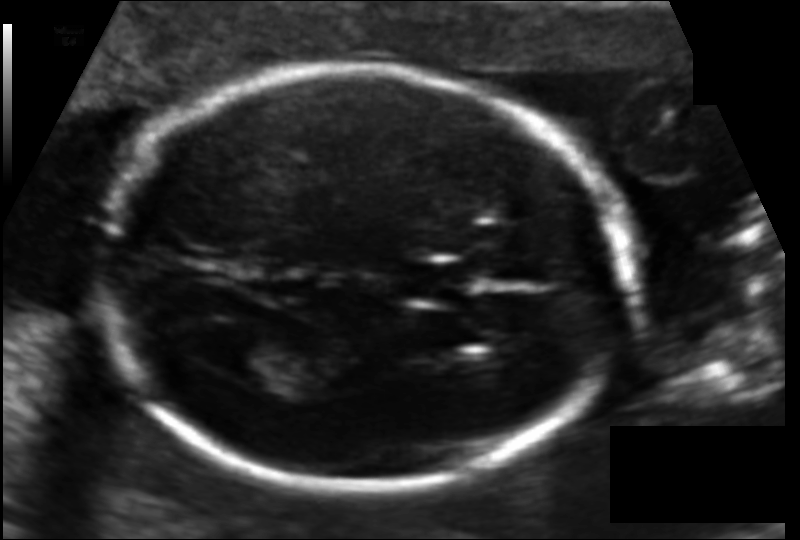
In this fetal head ultrasound, give the bounding box of the fetal head. Image width: 91.0 mm.

[102,69,630,489]